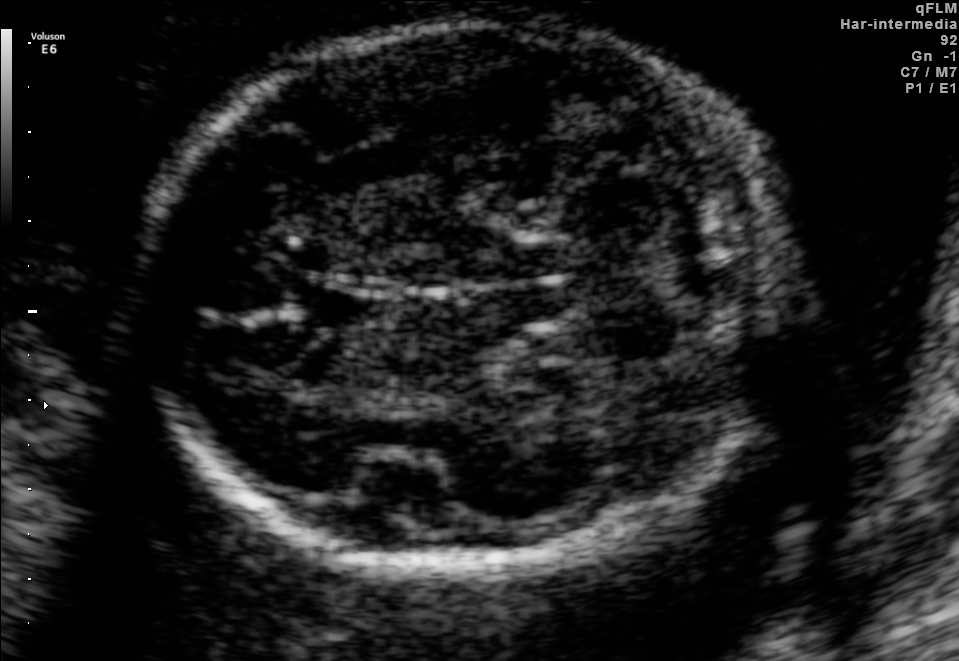
Fetal brain, trans-cerebellum plane. Locate the fetal head and, if visible, the cavum septum pellucidum (CSP) and lateral ventricle (LV). Give bounding boxes as [x1,y1,x2,y2].

Head: [145,28,776,567]
CSP: [289,284,390,333]